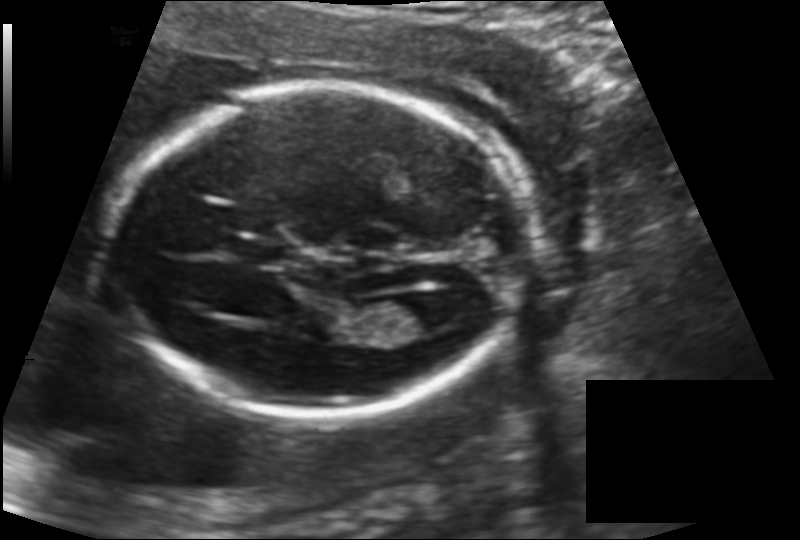
Estimate the fetal head circumference from this 2D ultrasound.

Head circumference: 172.7 mm (image width 113.5 mm).